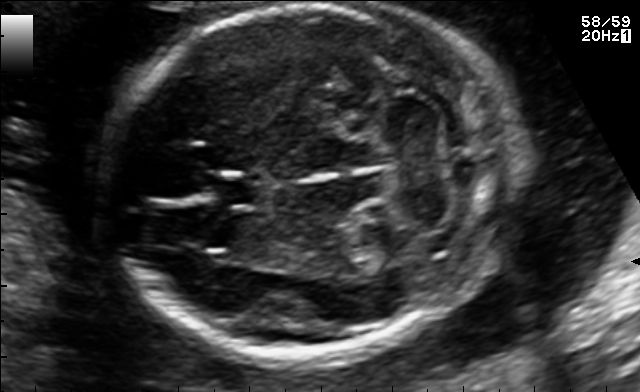
In this fetal brain, trans-cerebellum plane, give the bounding box of the fetal head.

[110,3,521,355]